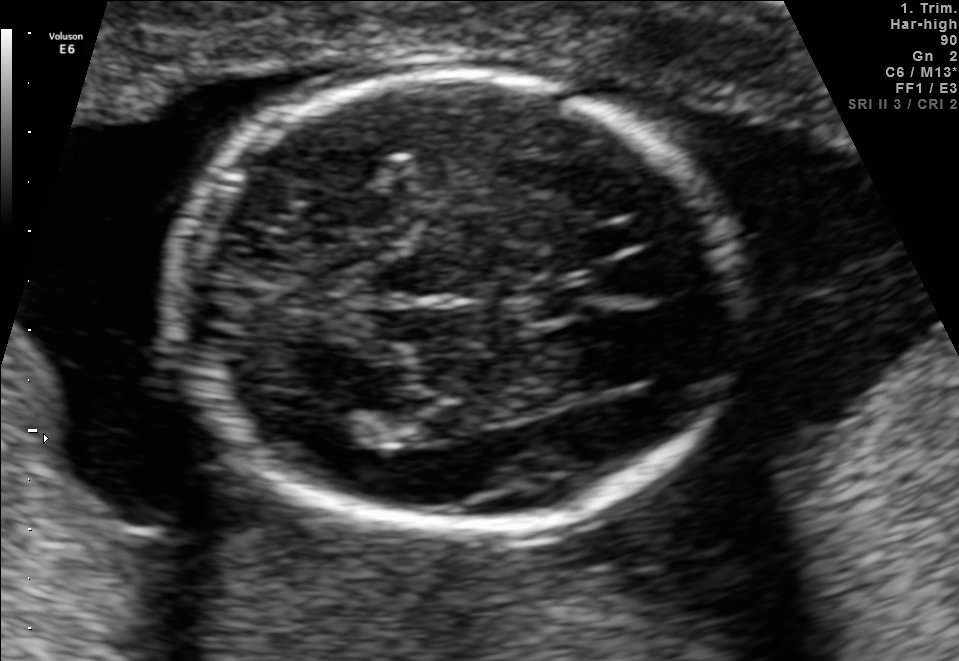
Fetal brain, trans-thalamic plane. Where is the fetal head?

Head bounding box: [168,75,739,526]